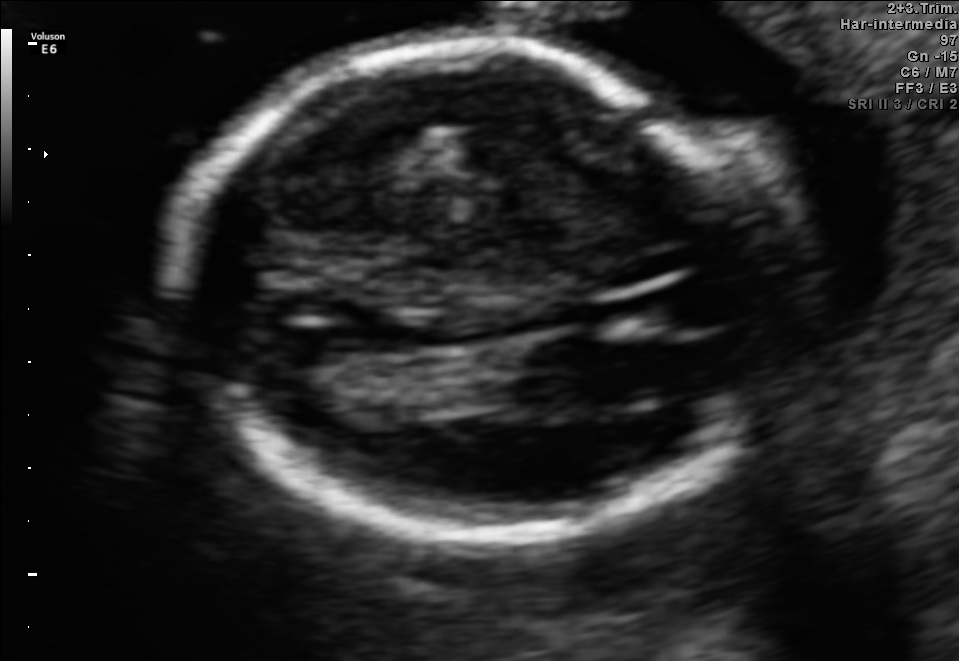
Fetal brain, trans-thalamic plane. Where is the fetal head?

Head bounding box: [169,43,764,536]